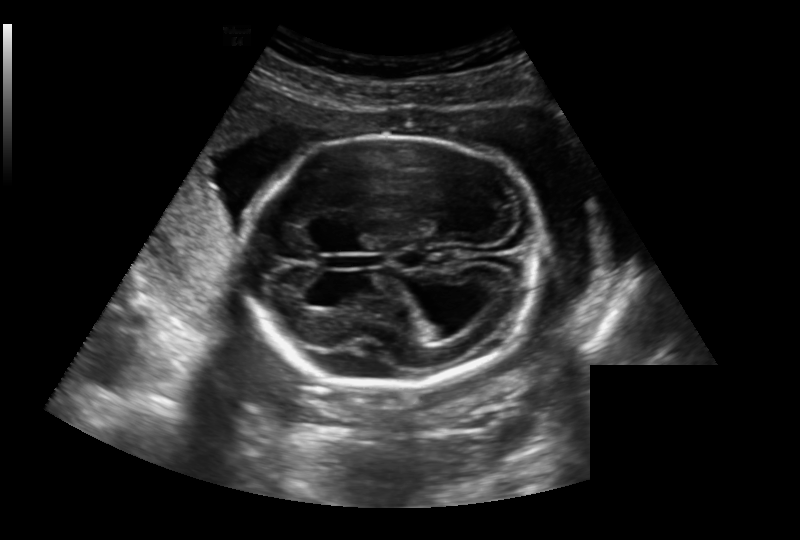
Fetal head ultrasound. Image width: 188.6 mm. Locate the fetal head and, if visible, the cavum septum pellucidum (CSP) and lateral ventricle (LV). Give bounding boxes as [x1,y1,x2,y2].

Head: [242,136,541,385]